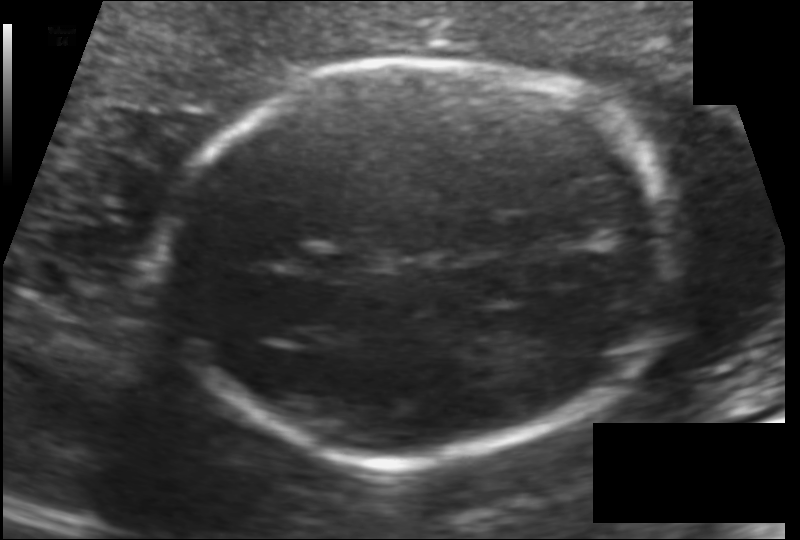
Measure the fetal head circumference shown in this ultrasound image. Image width: 95.9 mm.

Head circumference: 176.9 mm.